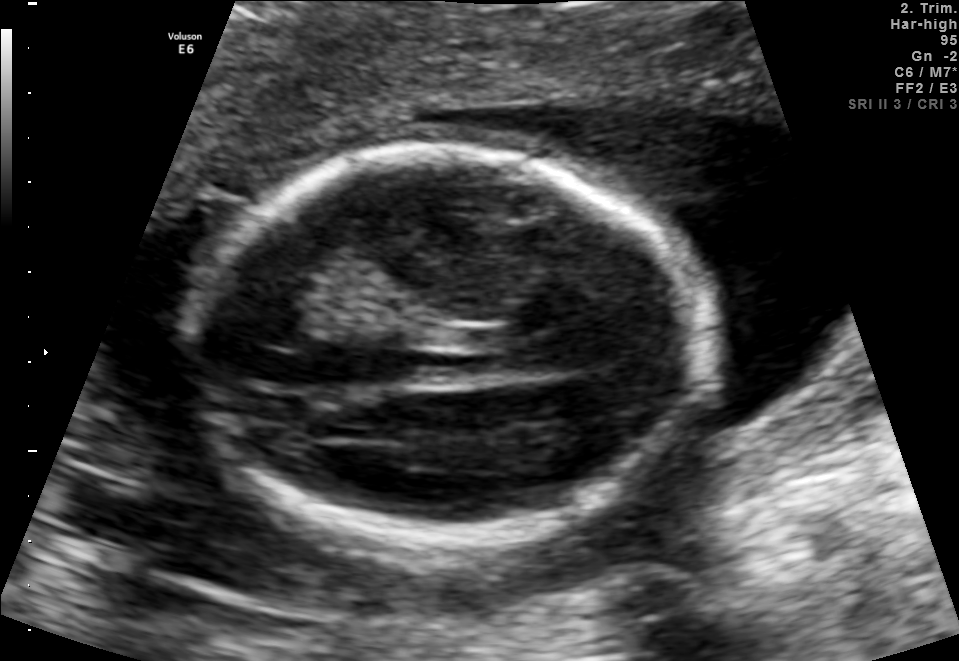
Fetal brain, trans-thalamic plane. Locate the fetal head.

Head: [182,147,703,538]